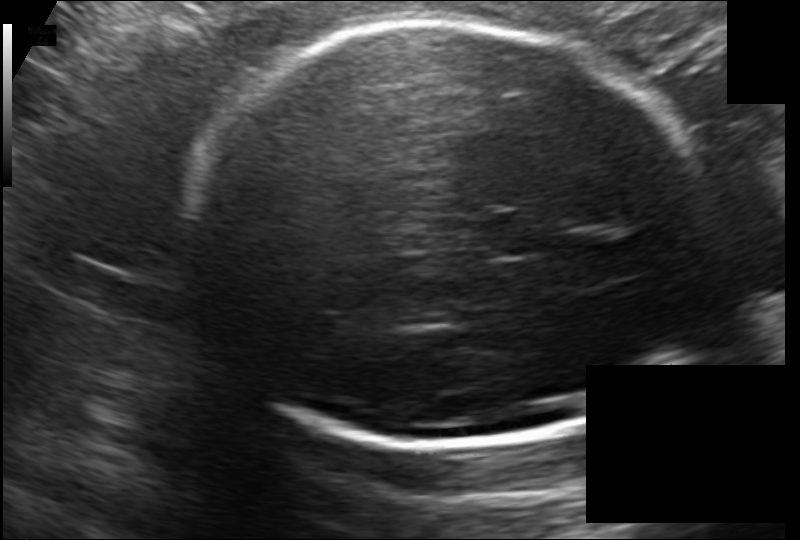
Fetal head ultrasound. Image width: 137.9 mm. Give [x1,y1,x2,y2] bounding boxes for each visible structure among: fetal head, CSP, LV.

Head: [189,21,705,445]